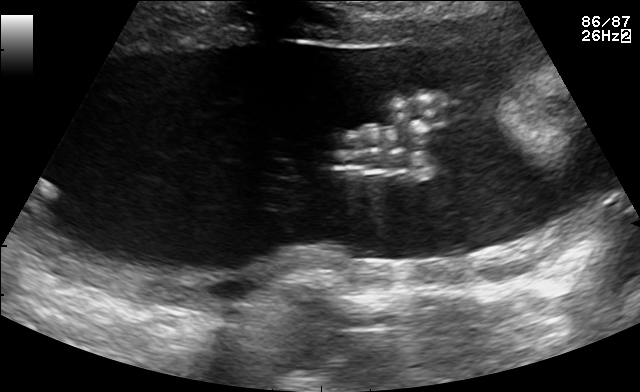
Classify this ultrasound image as one of these — fetal abdomen, fetal brain, fetal femur, fetal thorax, maternal cervix, or other. If it's fetal brain and one of the three standard brain planes (trans-thalamic, trans-cerebellum, trans-ventricular), name which.

Other